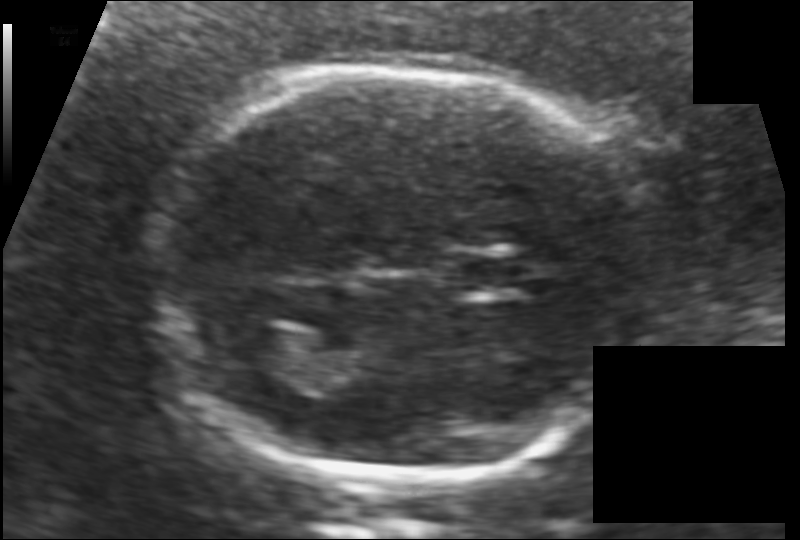
Fetal head ultrasound. Image width: 94.0 mm. Locate the cavum septum pellucidum.

CSP: [453,254,522,295]